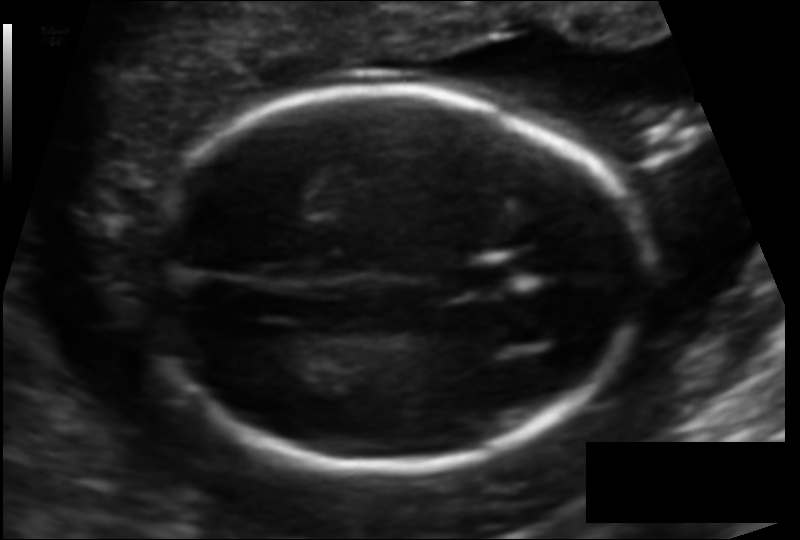
Fetal head ultrasound. Image width: 91.5 mm. Locate the cavum septum pellucidum.

CSP: [443,256,512,300]